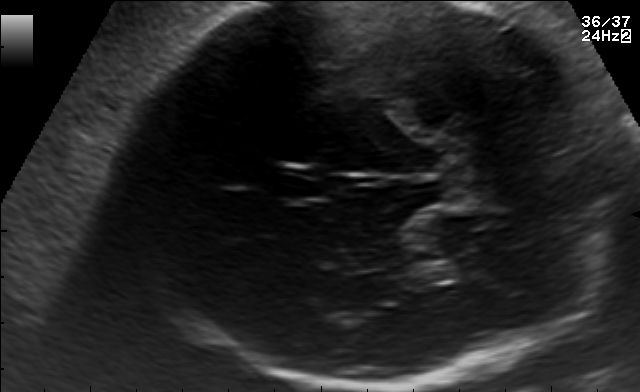
In this fetal brain, trans-thalamic plane, give the bounding box of the fetal head.

[115,2,624,390]